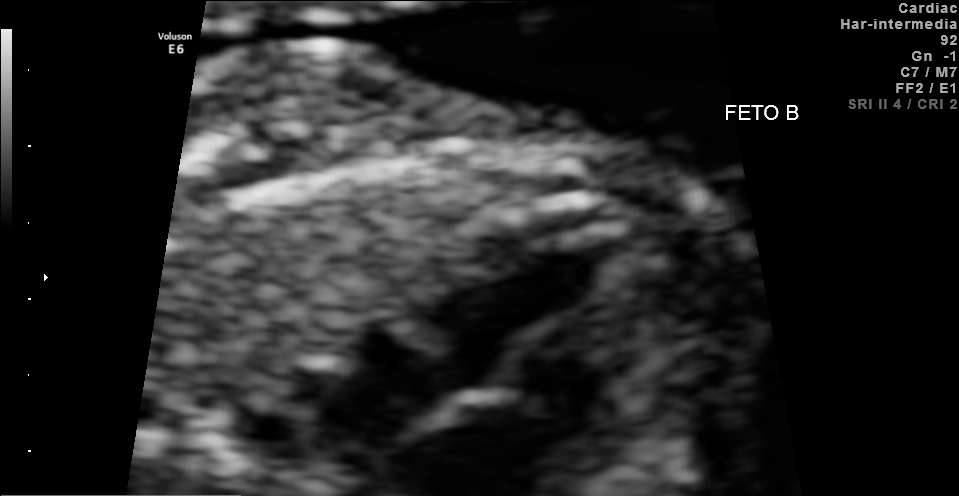
Identify the standard plane in this ultrasound image: fetal abdomen, fetal brain, fetal femur, fetal thorax, maternal cervix, or other. If it's fetal brain and one of the three standard brain planes (trans-thalamic, trans-cerebellum, trans-ventricular), name which.

Fetal thorax